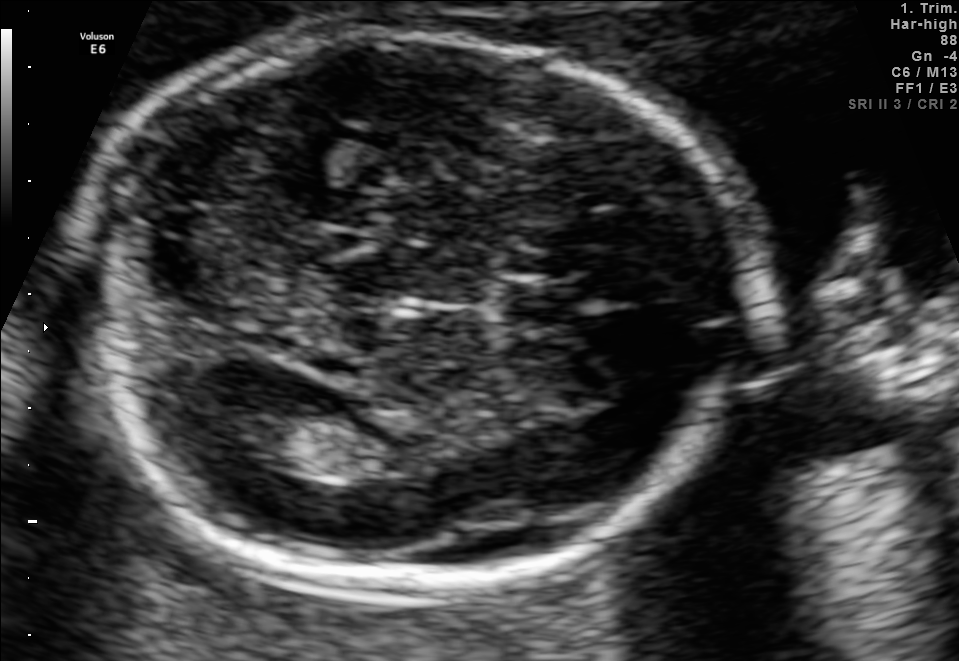
Classify this ultrasound image as one of these — fetal abdomen, fetal brain, fetal femur, fetal thorax, maternal cervix, or other. If it's fetal brain and one of the three standard brain planes (trans-thalamic, trans-cerebellum, trans-ventricular), name which.

Fetal brain (trans-ventricular plane)